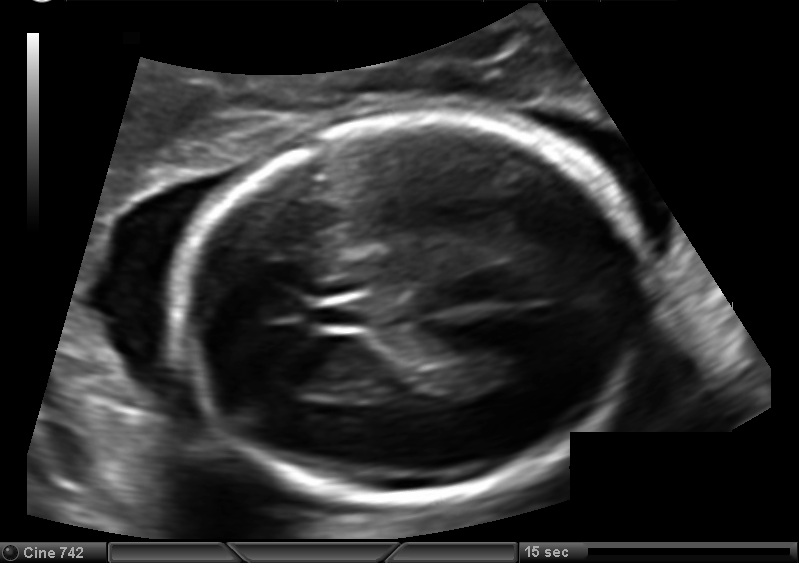
In this fetal head ultrasound, give the bounding box of the fetal head. Image width: 101.4 mm.

[178,114,636,502]